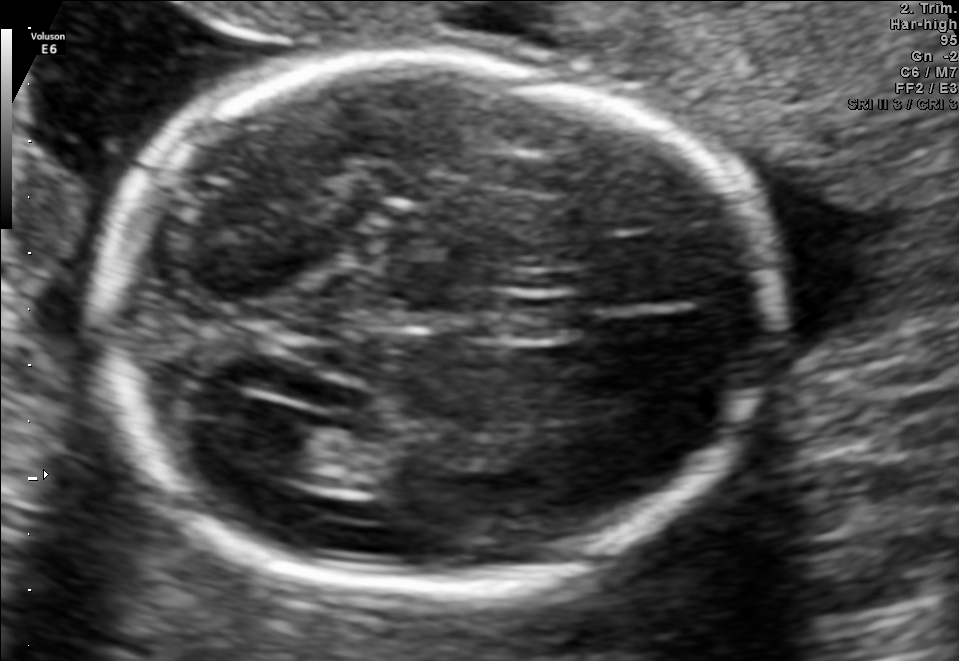
This is a 2D ultrasound frame. Does it show fetal abdomen, fetal brain, fetal femur, fetal thorax, maternal cervix, or other? If it's fetal brain and one of the three standard brain planes (trans-thalamic, trans-cerebellum, trans-ventricular), name which.

Fetal brain (trans-ventricular plane)